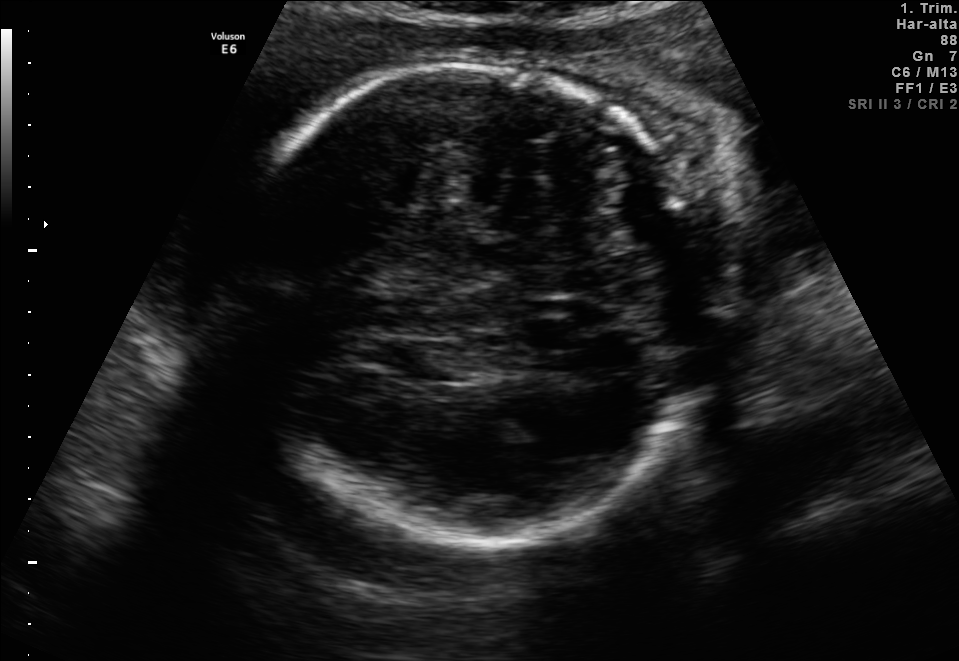
Fetal brain, trans-thalamic plane. Where is the fetal head?

Head bounding box: [227,63,708,544]